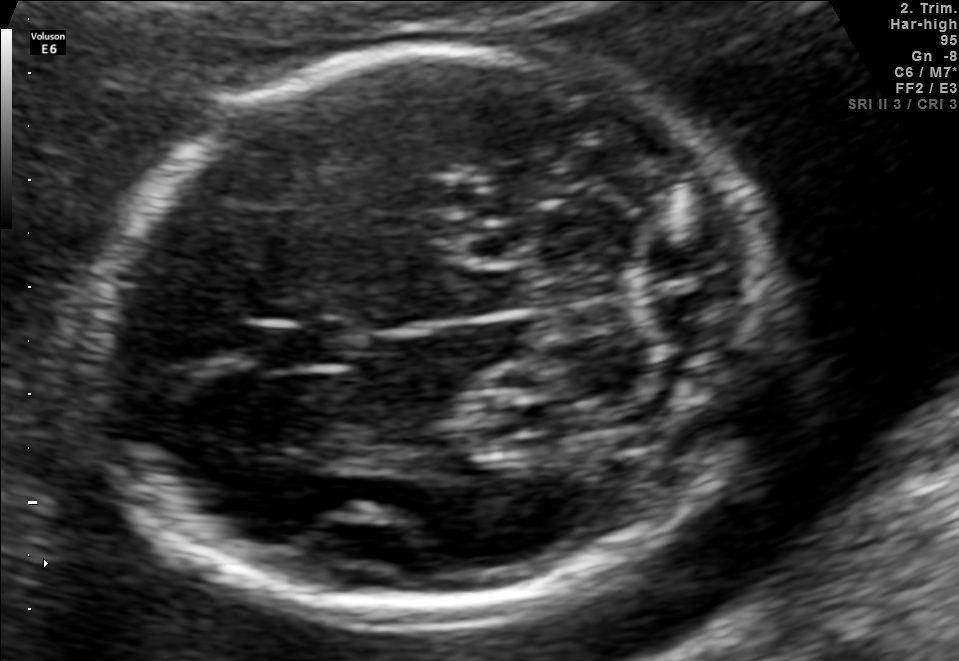
Which standard ultrasound plane is shown: fetal abdomen, fetal brain, fetal femur, fetal thorax, maternal cervix, or other? If it's fetal brain and one of the three standard brain planes (trans-thalamic, trans-cerebellum, trans-ventricular), name which.

Fetal brain (trans-cerebellum plane)